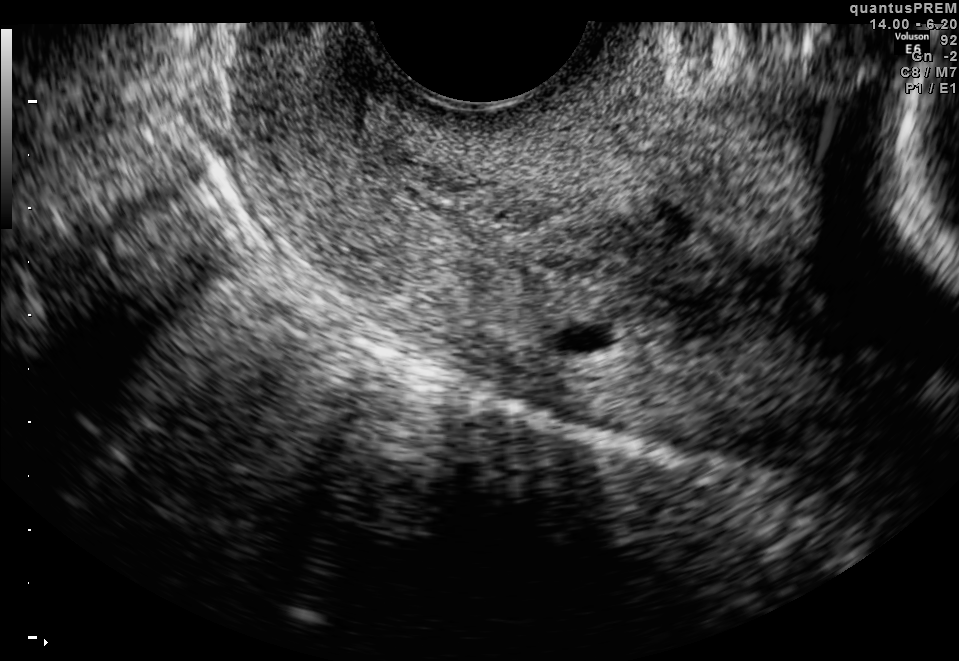
Which standard ultrasound plane is shown: fetal abdomen, fetal brain, fetal femur, fetal thorax, maternal cervix, or other? If it's fetal brain and one of the three standard brain planes (trans-thalamic, trans-cerebellum, trans-ventricular), name which.

Maternal cervix